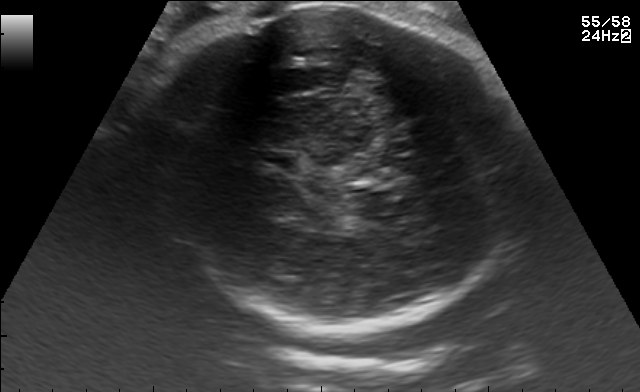
Fetal brain, trans-thalamic plane. Locate the fetal head and, if visible, the cavum septum pellucidum (CSP) and lateral ventricle (LV). Give bounding boxes as [x1,y1,x2,y2].

Head: [141,3,523,326]